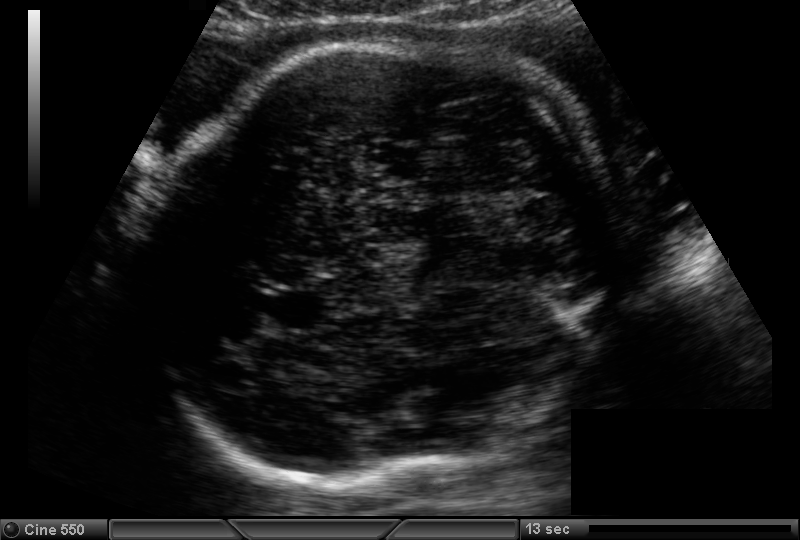
What is the fetal head circumference? Image width is 144.1 mm.

268.8 mm